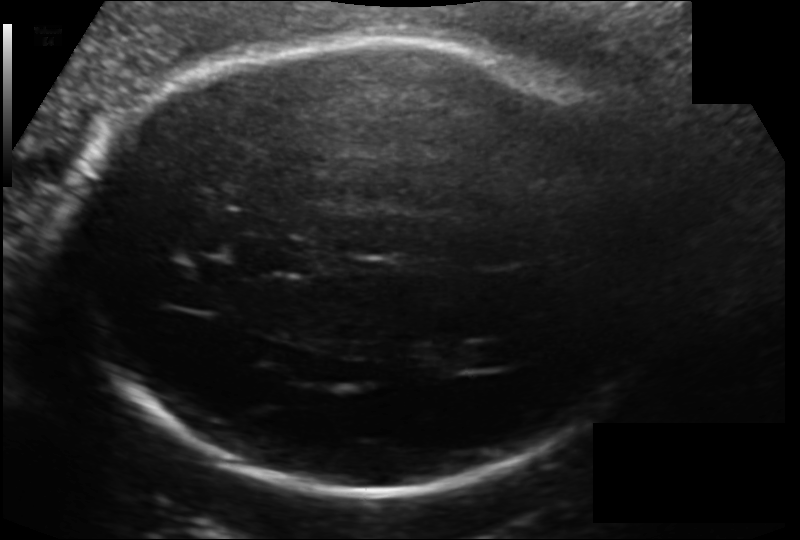
In this fetal head ultrasound, give the bounding box of the fetal head. Image width: 123.2 mm.

[72,38,657,493]